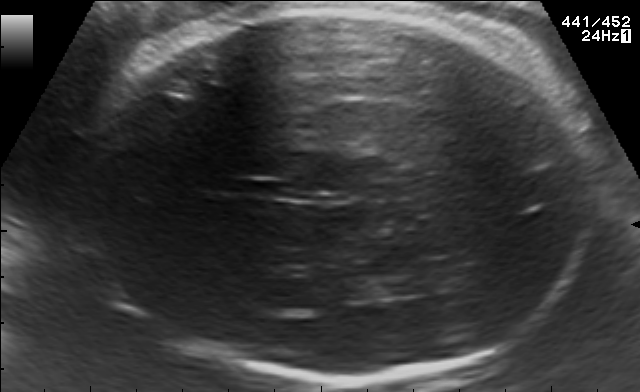
In this fetal brain, trans-thalamic plane, give bounding boxes for the head outline, cavum septum pellucidum (CSP), and lateral ventricle (LV), where visible.

Head: [72,7,591,377]